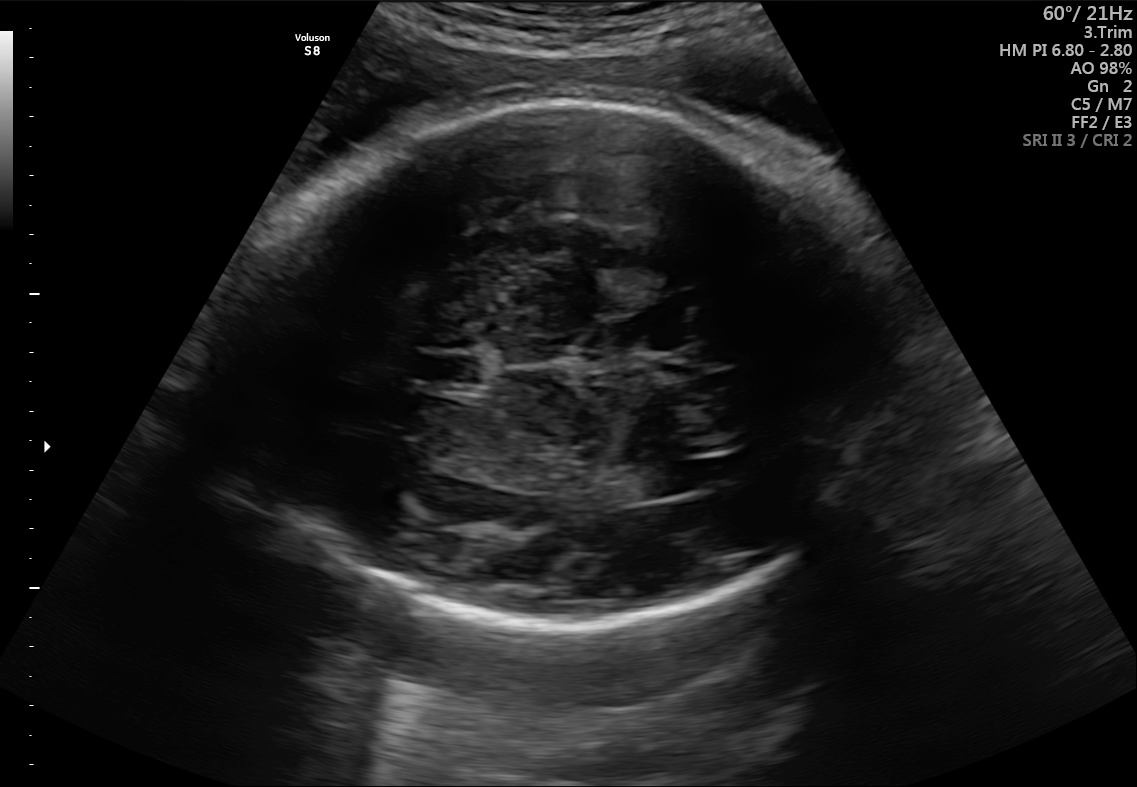
In this fetal brain, trans-ventricular plane, give the bounding box of the fetal head.

[218,94,914,633]